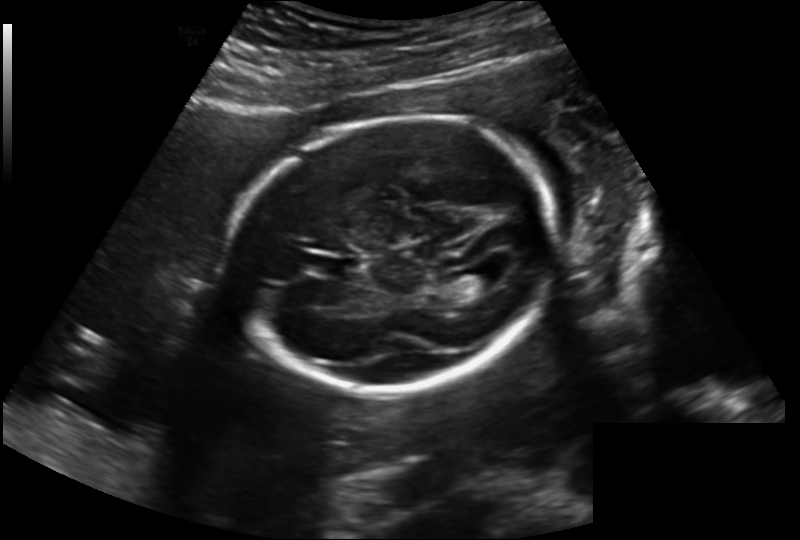
In this fetal head ultrasound, give the bounding box of the lateral ventricle. Image width: 161.6 mm.

[450,257,502,303]